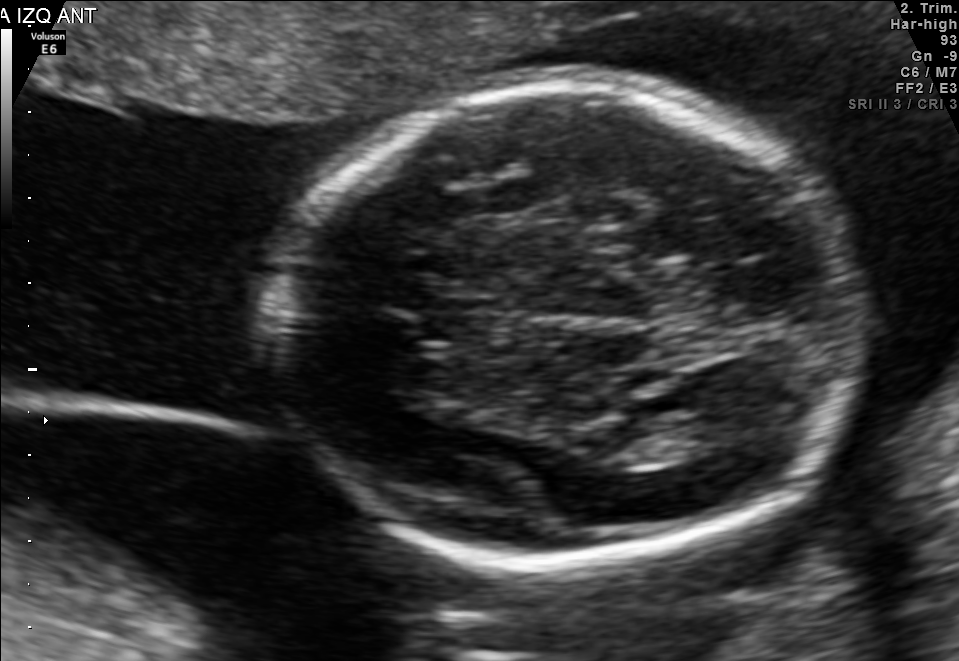
Fetal brain, trans-thalamic plane. Locate the fetal head and, if visible, the cavum septum pellucidum (CSP) and lateral ventricle (LV). Give bounding boxes as [x1,y1,x2,y2].

Head: [277,85,866,564]
CSP: [421,301,498,339]
Lateral ventricle: [650,400,756,467]